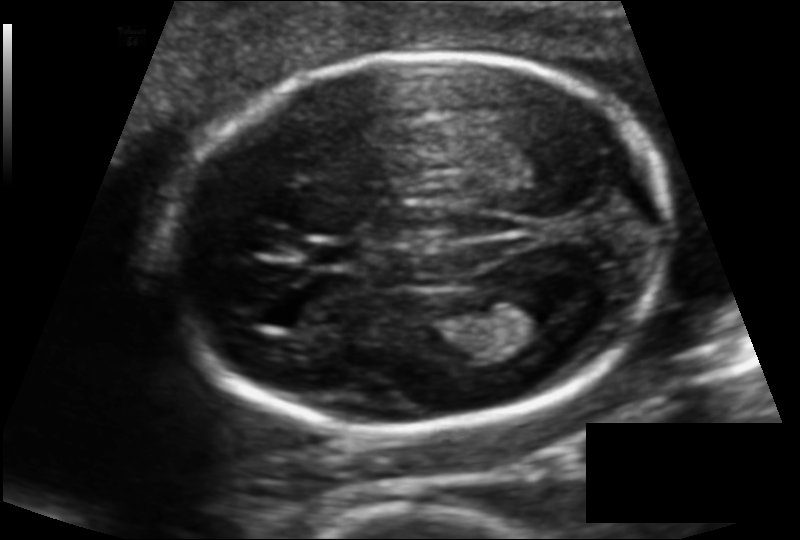
Fetal head ultrasound. Image width: 95.8 mm. Locate the fetal head and, if visible, the cavum septum pellucidum (CSP) and lateral ventricle (LV). Give bounding boxes as [x1,y1,x2,y2].

Head: [171,51,672,431]
CSP: [307,242,360,268]
Lateral ventricle: [482,269,580,352]